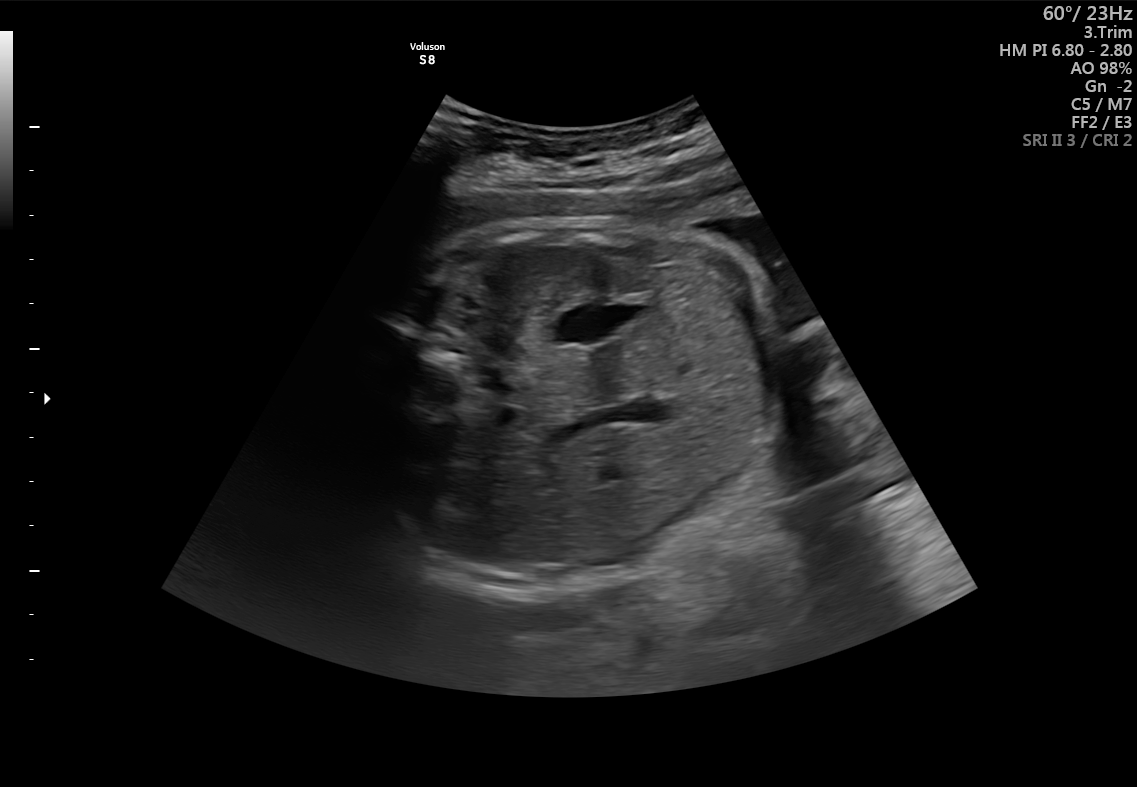
Identify the standard plane in this ultrasound image: fetal abdomen, fetal brain, fetal femur, fetal thorax, maternal cervix, or other. If it's fetal brain and one of the three standard brain planes (trans-thalamic, trans-cerebellum, trans-ventricular), name which.

Fetal abdomen